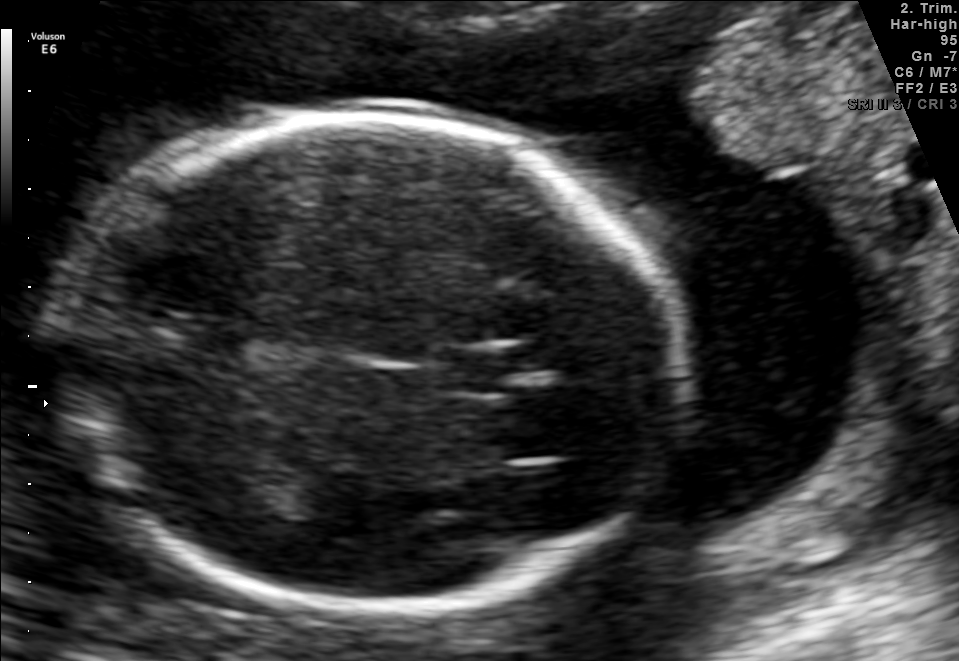
Fetal brain, trans-thalamic plane. Where is the fetal head?

Head bounding box: [63,119,684,612]